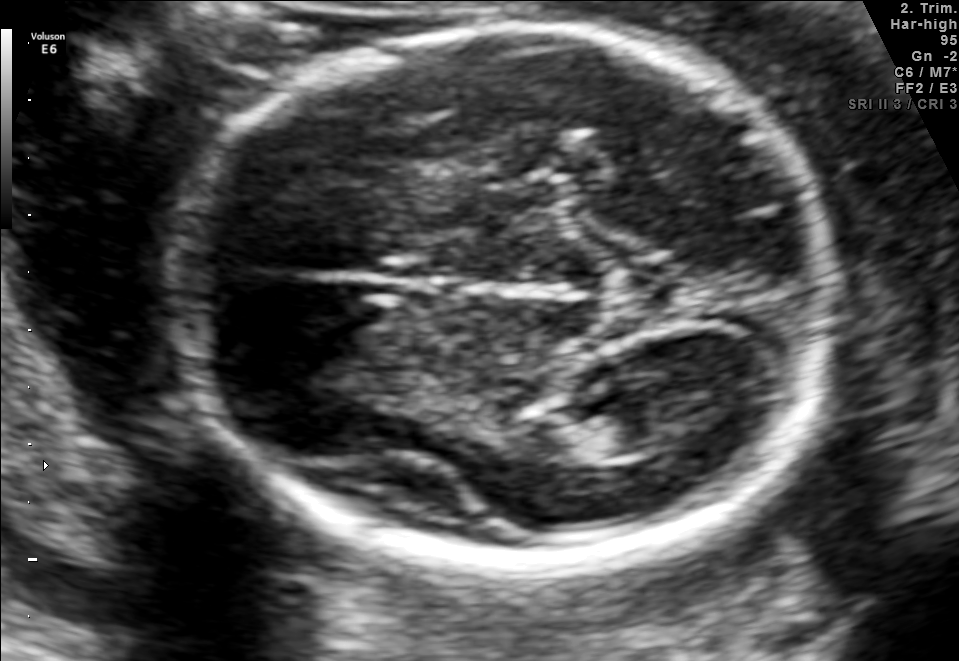
Fetal brain, trans-thalamic plane. Where is the lateral ventricle?

Lateral ventricle bounding box: [552,382,672,470]